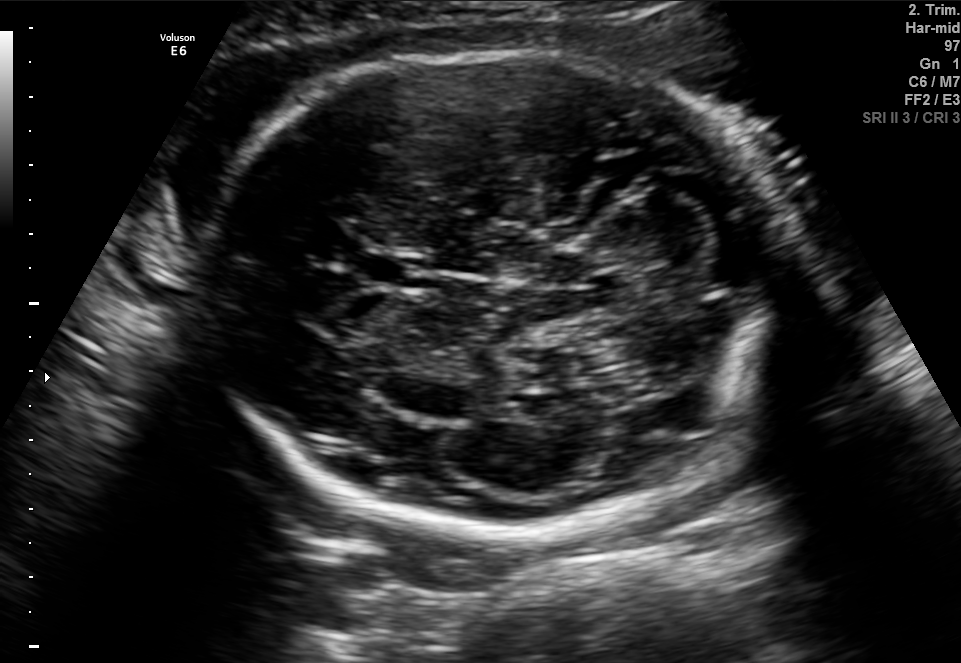
In this fetal brain, trans-cerebellum plane, give the bounding box of the cavum septum pellucidum.

[359,248,430,293]